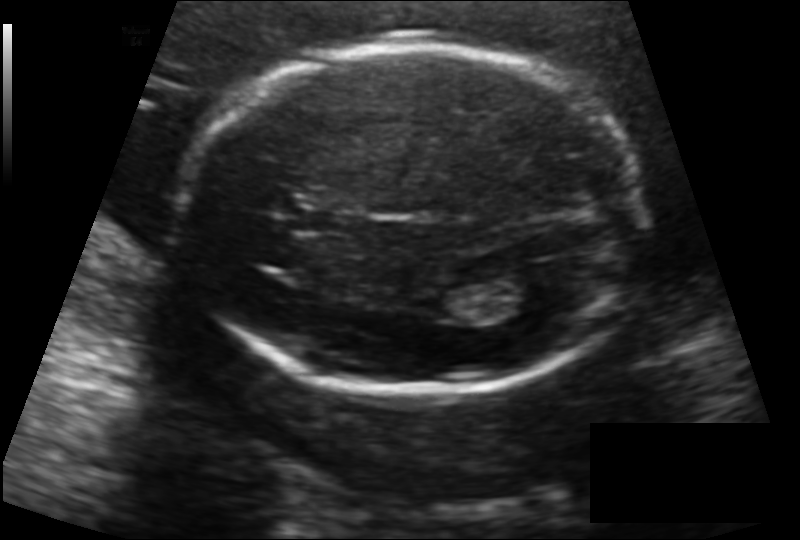
Fetal head ultrasound. Image width: 113.3 mm. Where is the cavum septum pellucidum?

CSP bounding box: [291,204,358,238]